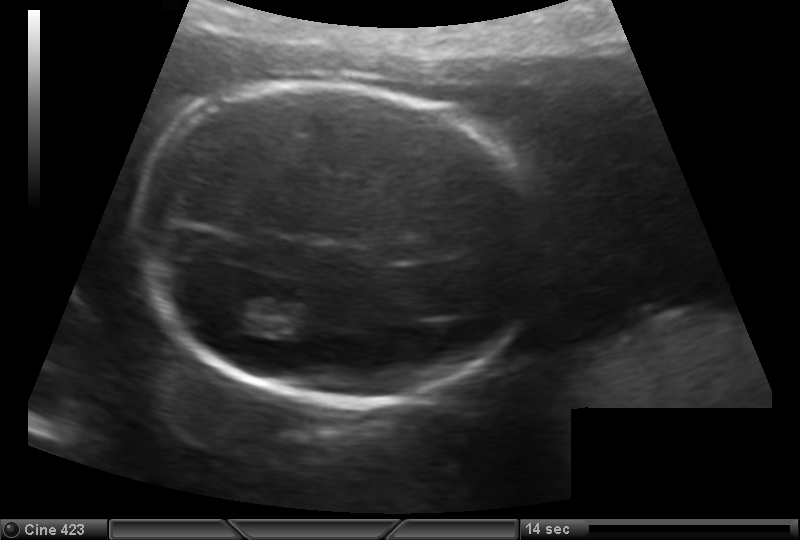
In this fetal head ultrasound, give bounding boxes for the head outline, cavum septum pellucidum (CSP), and lateral ventricle (LV), where visible. Image width: 117.9 mm.

Head: [128,82,535,403]
Lateral ventricle: [216,290,274,334]